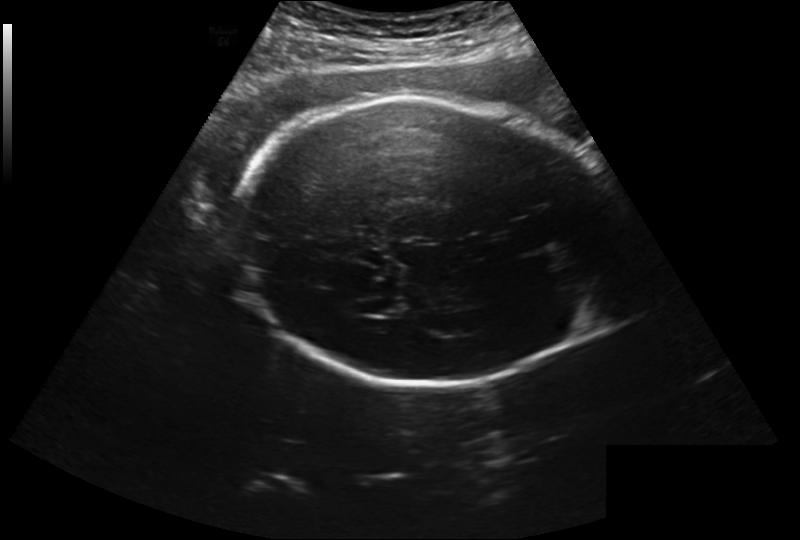
In this fetal head ultrasound, give the bounding box of the lateral ventricle. Image width: 208.3 mm.

[369,297,407,315]